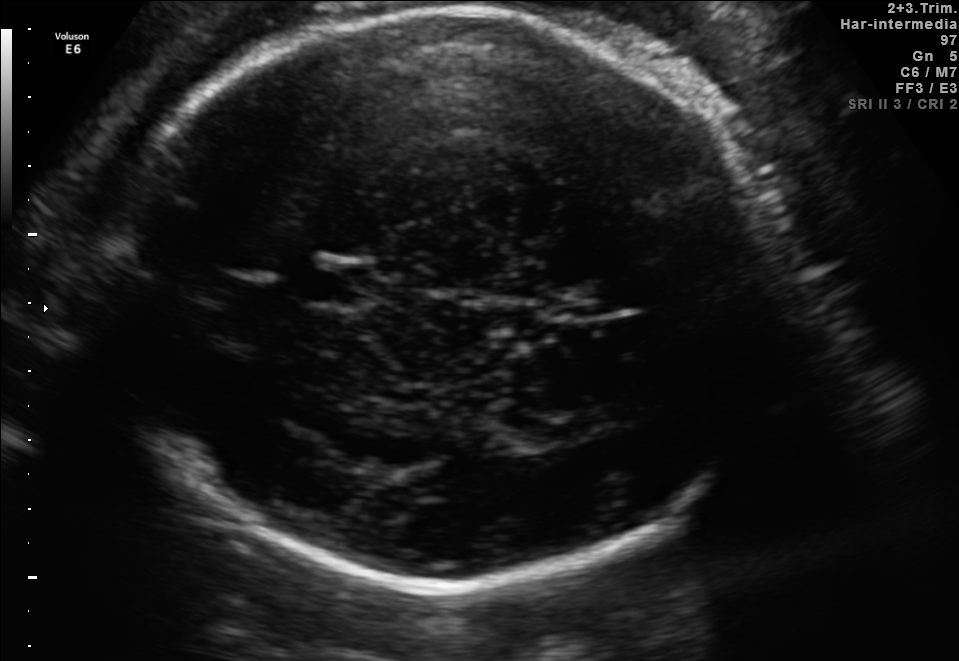
In this fetal brain, trans-thalamic plane, give bounding boxes for the head outline, cavum septum pellucidum (CSP), and lateral ventricle (LV), where visible.

Head: [105,11,792,582]
CSP: [299,264,360,304]